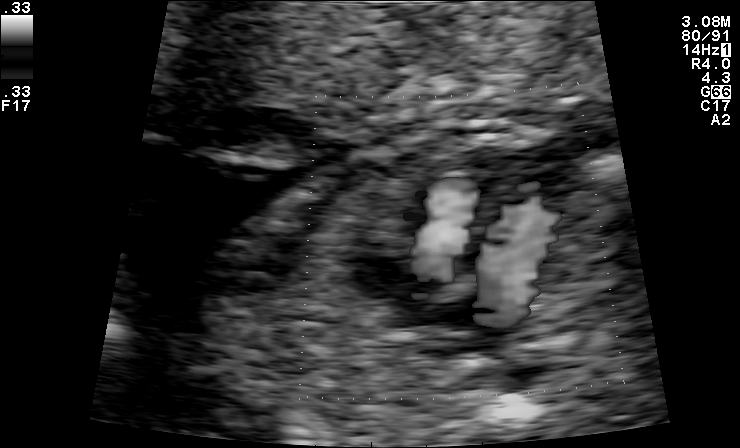
Which standard ultrasound plane is shown: fetal abdomen, fetal brain, fetal femur, fetal thorax, maternal cervix, or other? If it's fetal brain and one of the three standard brain planes (trans-thalamic, trans-cerebellum, trans-ventricular), name which.

Other